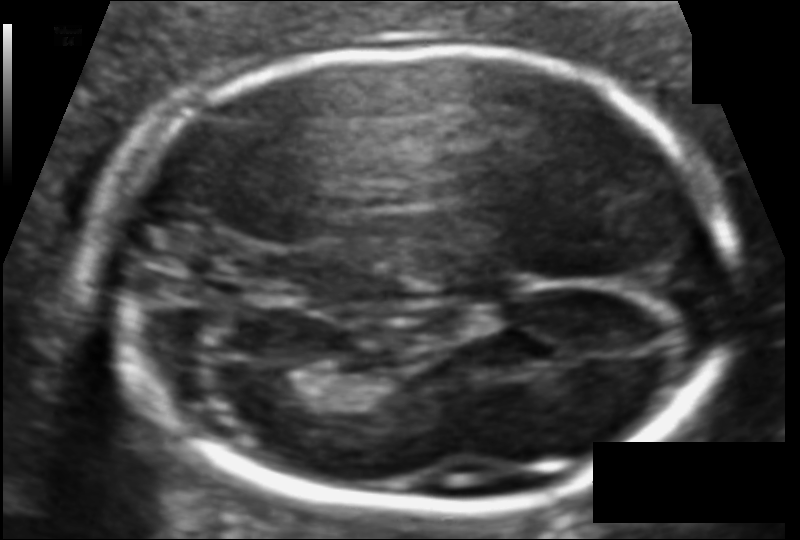
Estimate the fetal head circumference from this 2D ultrasound.

Head circumference: 170.9 mm (image width 76.5 mm).